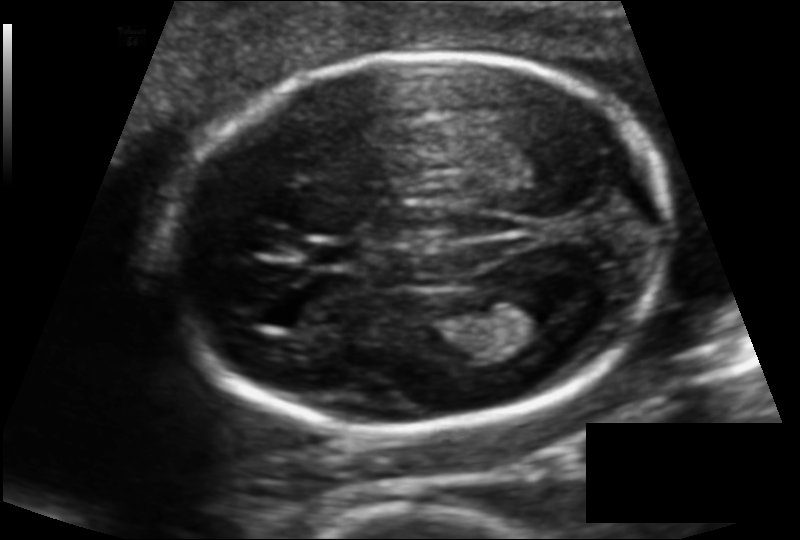
Fetal head ultrasound. Image width: 95.8 mm. Where is the lateral ventricle?

Lateral ventricle bounding box: [482,269,580,352]